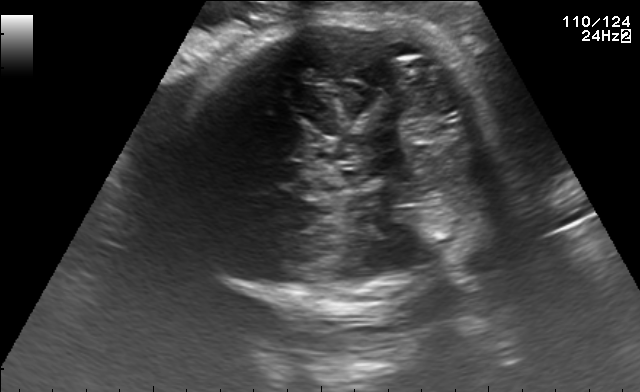
Fetal brain, trans-thalamic plane. Locate the fetal head.

Head: [172,17,495,305]